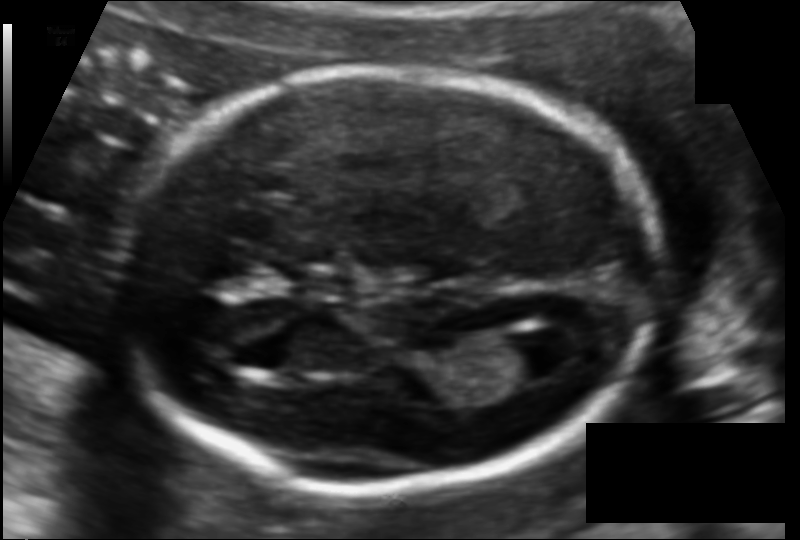
In this fetal head ultrasound, give the bounding box of the lateral ventricle. Image width: 85.9 mm.

[485,322,573,392]